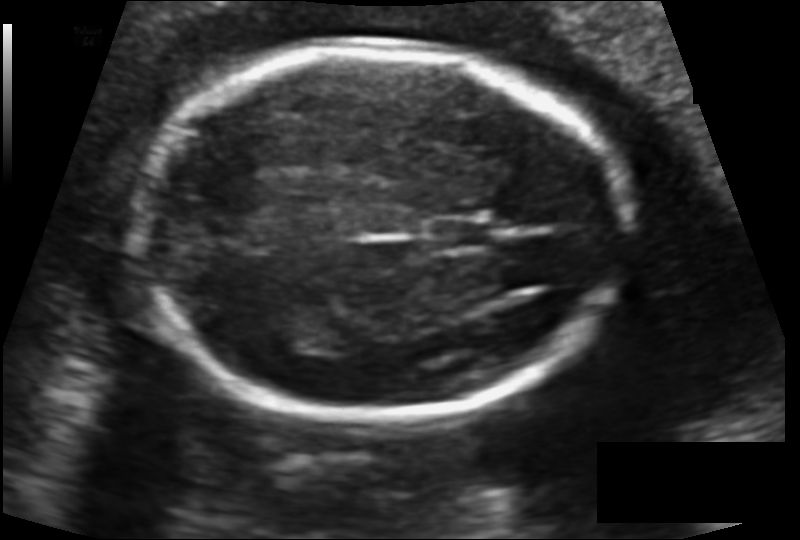
In this fetal head ultrasound, give the bounding box of the fetal head. Image width: 98.1 mm.

[134,51,626,417]